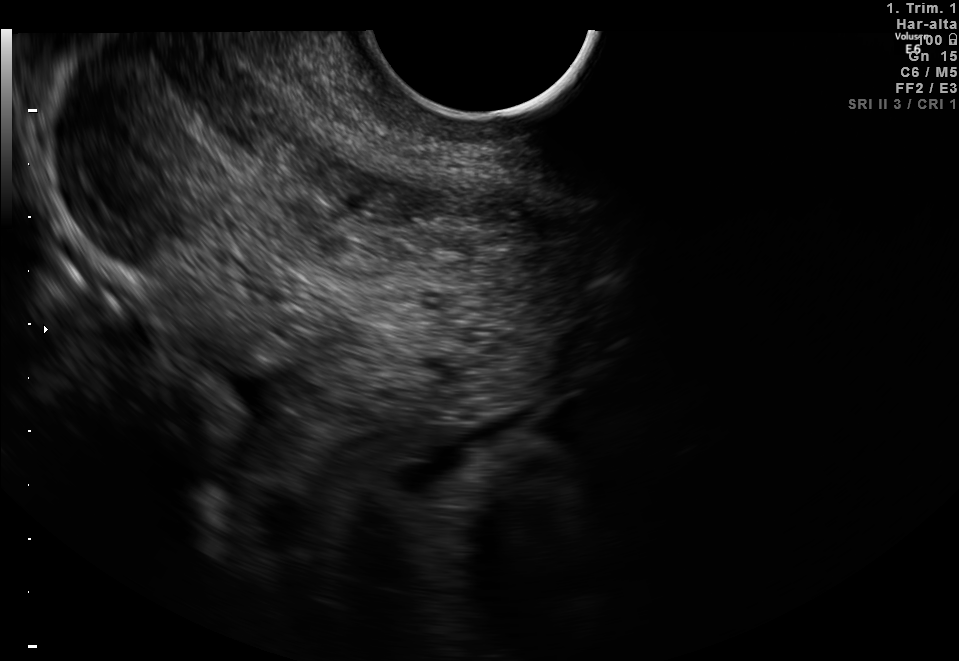
This is a 2D ultrasound frame. Does it show fetal abdomen, fetal brain, fetal femur, fetal thorax, maternal cervix, or other? If it's fetal brain and one of the three standard brain planes (trans-thalamic, trans-cerebellum, trans-ventricular), name which.

Maternal cervix